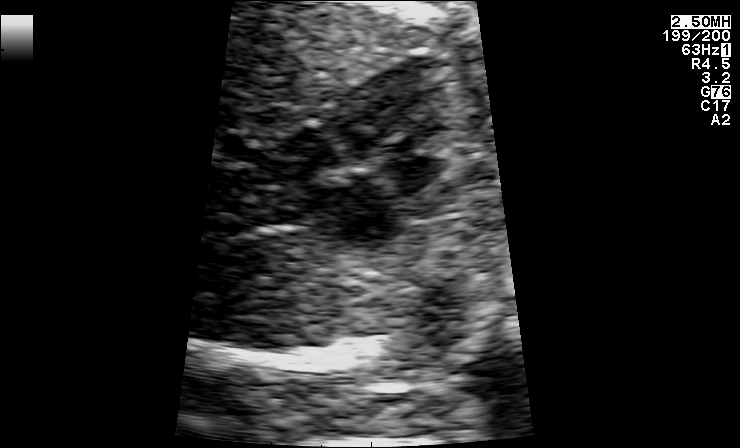
Identify the standard plane in this ultrasound image: fetal abdomen, fetal brain, fetal femur, fetal thorax, maternal cervix, or other. If it's fetal brain and one of the three standard brain planes (trans-thalamic, trans-cerebellum, trans-ventricular), name which.

Fetal thorax